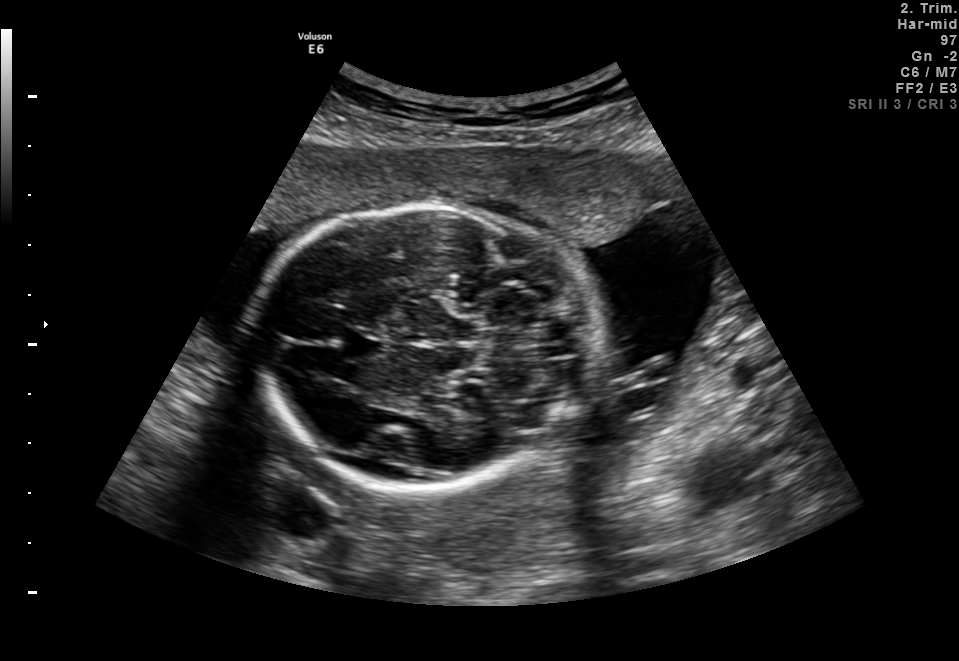
Identify the standard plane in this ultrasound image: fetal abdomen, fetal brain, fetal femur, fetal thorax, maternal cervix, or other. If it's fetal brain and one of the three standard brain planes (trans-thalamic, trans-cerebellum, trans-ventricular), name which.

Fetal brain (trans-cerebellum plane)